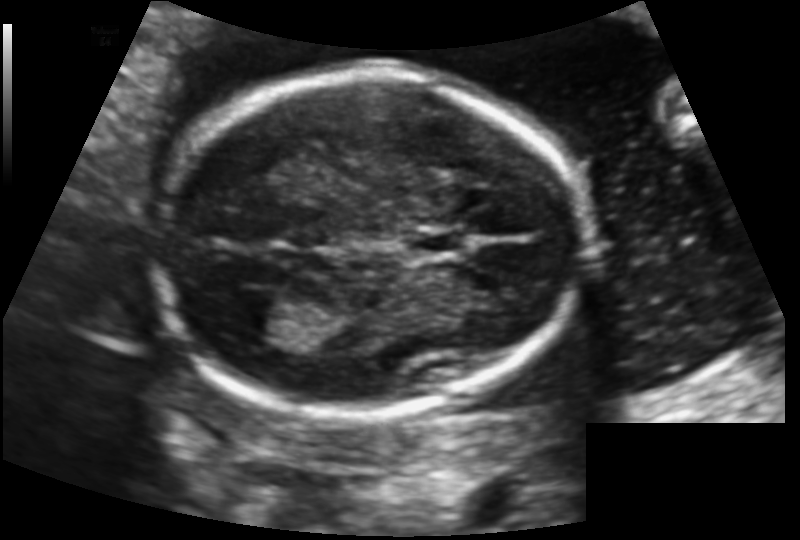
In this fetal head ultrasound, give the bounding box of the lateral ventricle. Image width: 103.6 mm.

[232,294,301,341]